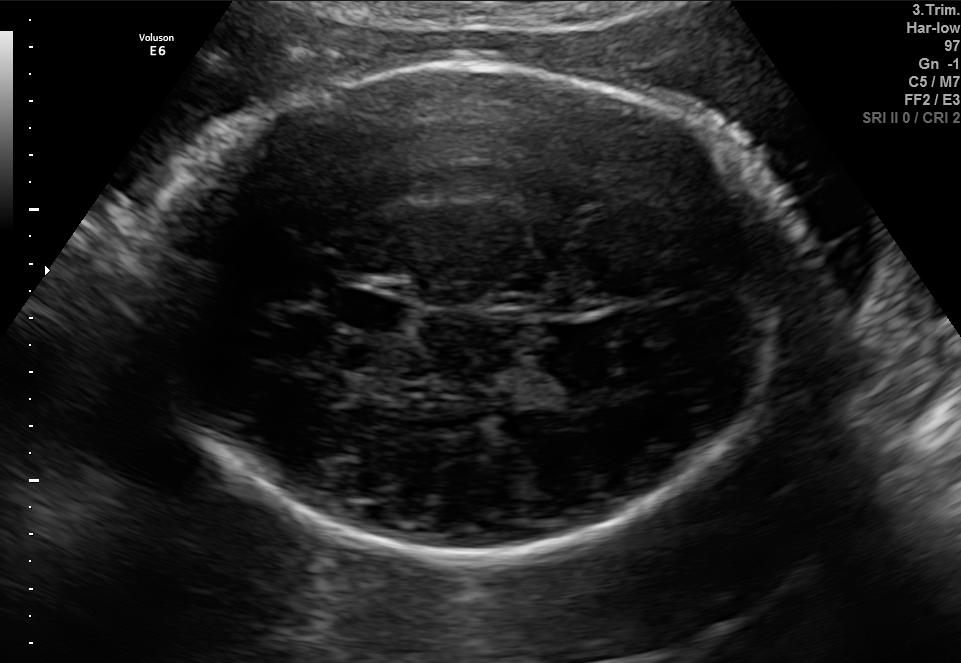
In this fetal brain, trans-thalamic plane, give the bounding box of the cavum septum pellucidum.

[331,284,405,337]